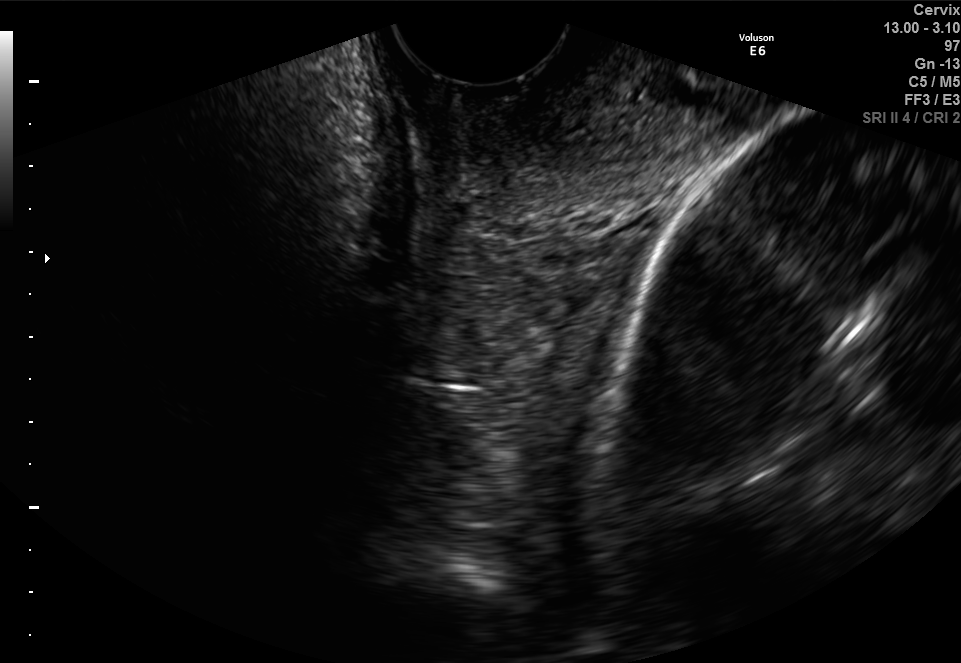
This is a 2D ultrasound frame. Does it show fetal abdomen, fetal brain, fetal femur, fetal thorax, maternal cervix, or other? If it's fetal brain and one of the three standard brain planes (trans-thalamic, trans-cerebellum, trans-ventricular), name which.

Maternal cervix